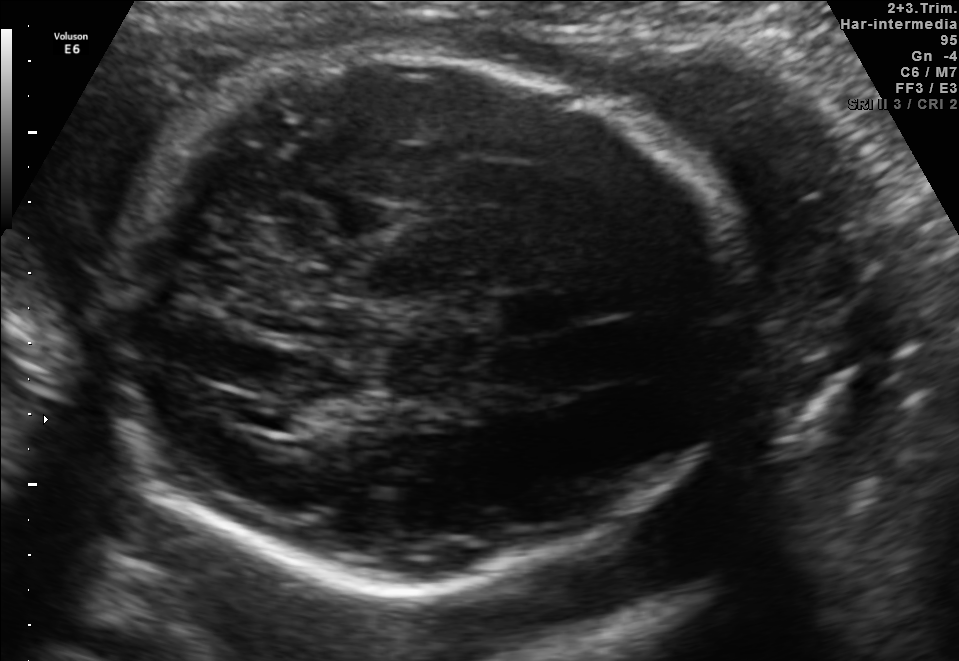
Fetal brain, trans-thalamic plane. Locate the lateral ventricle.

Lateral ventricle: [229,389,313,437]